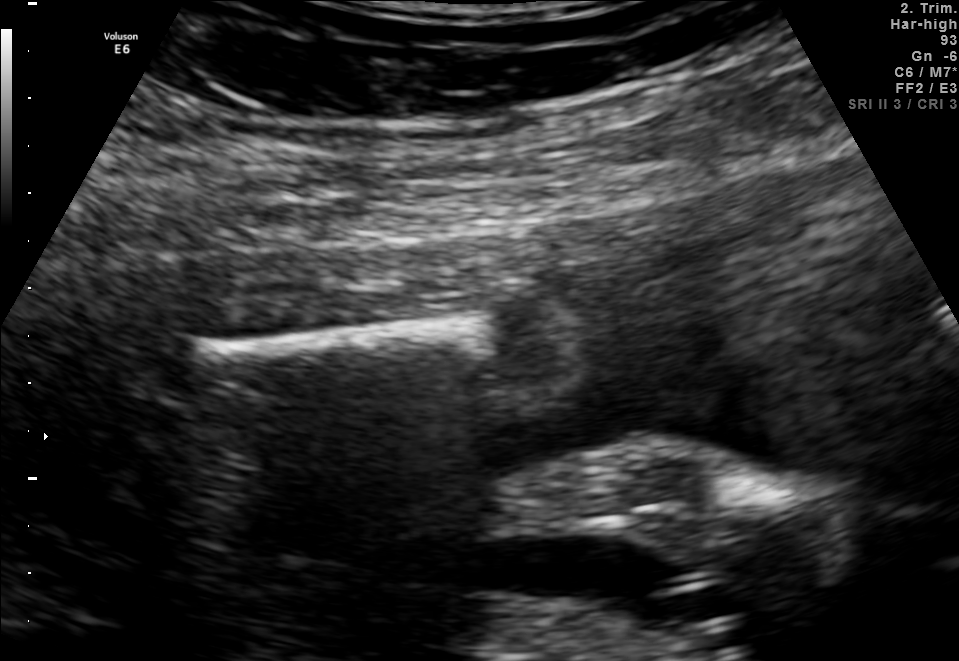
This is a 2D ultrasound frame. Does it show fetal abdomen, fetal brain, fetal femur, fetal thorax, maternal cervix, or other? If it's fetal brain and one of the three standard brain planes (trans-thalamic, trans-cerebellum, trans-ventricular), name which.

Fetal femur